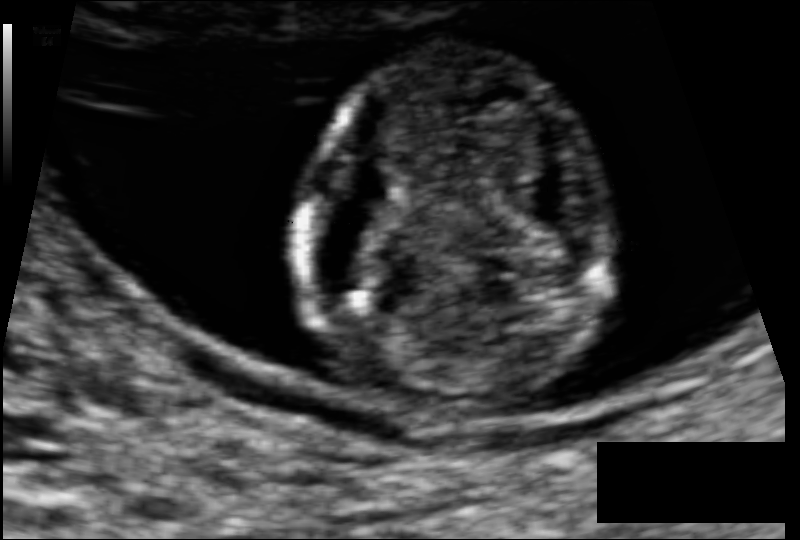
Fetal head ultrasound. Image width: 59.5 mm. Where is the fetal head?

Head bounding box: [301,50,604,408]